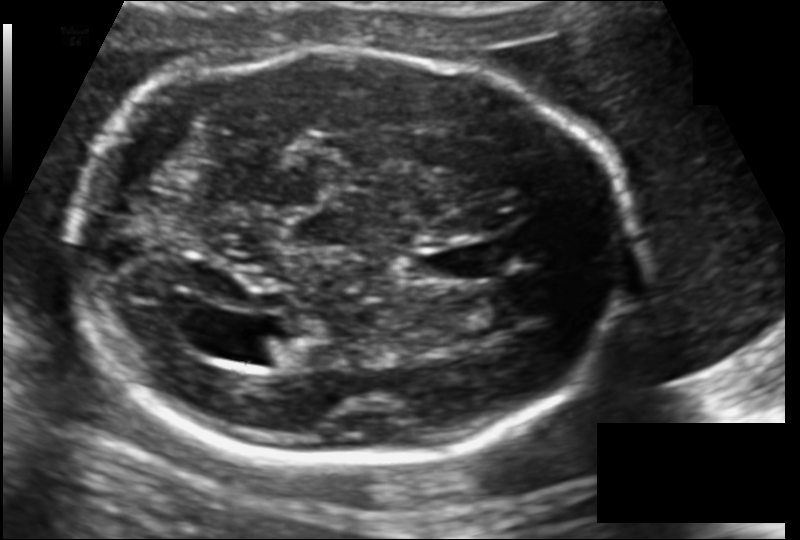
Fetal head ultrasound. Image width: 110.0 mm. Where is the fetal head?

Head bounding box: [70,49,636,460]